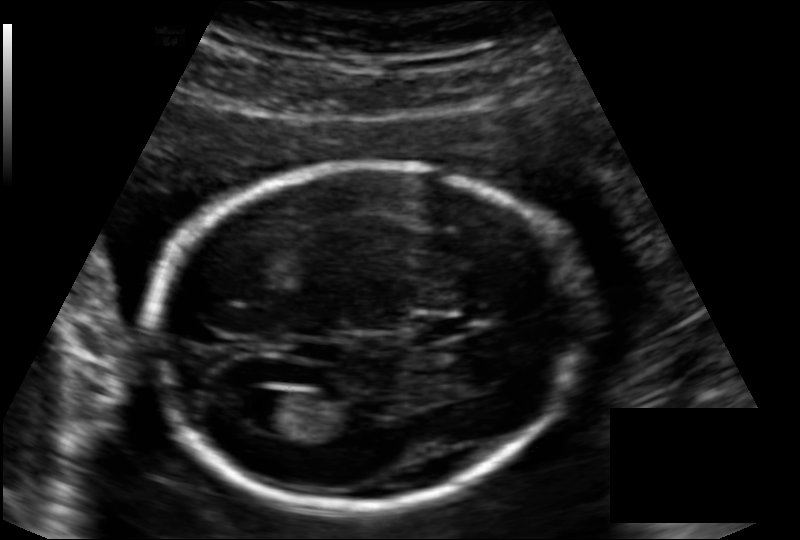
In this fetal head ultrasound, give the bounding box of the cavum septum pellucidum. Image width: 108.5 mm.

[411,313,469,342]